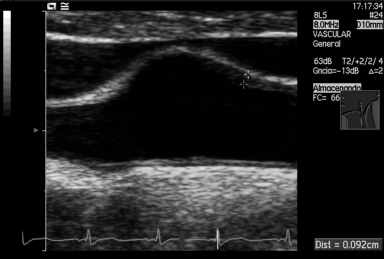
Classify this ultrasound image as one of these — fetal abdomen, fetal brain, fetal femur, fetal thorax, maternal cervix, or other. If it's fetal brain and one of the three standard brain planes (trans-thalamic, trans-cerebellum, trans-ventricular), name which.

Other